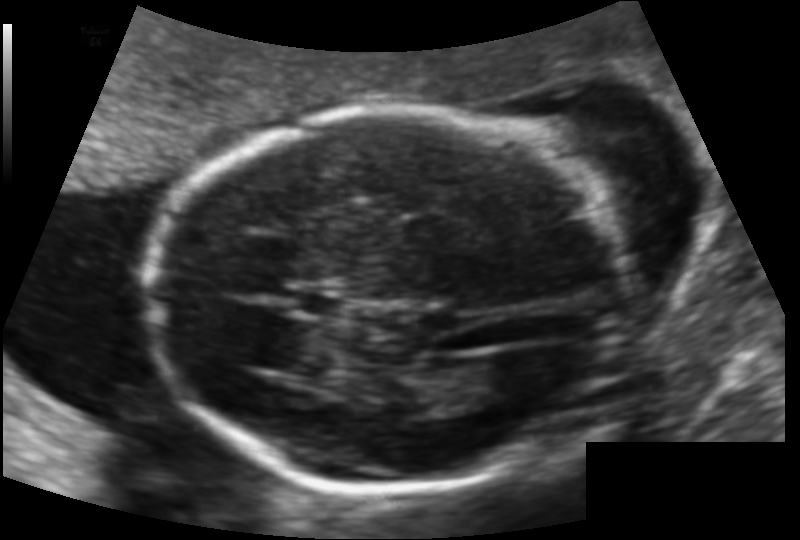
Estimate the fetal head circumference from this 2D ultrasound.

Head circumference: 163.6 mm (image width 94.5 mm).